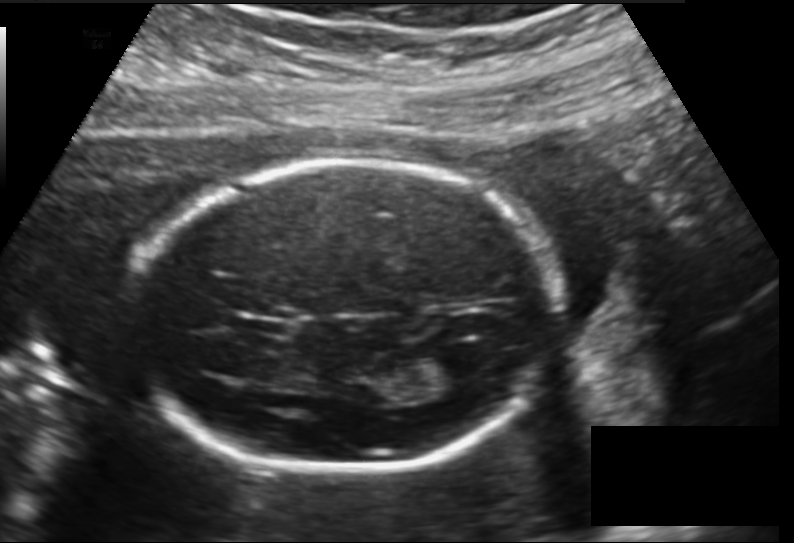
Estimate the fetal head circumference from this 2D ultrasound.

Head circumference: 188.8 mm (image width 124.7 mm).